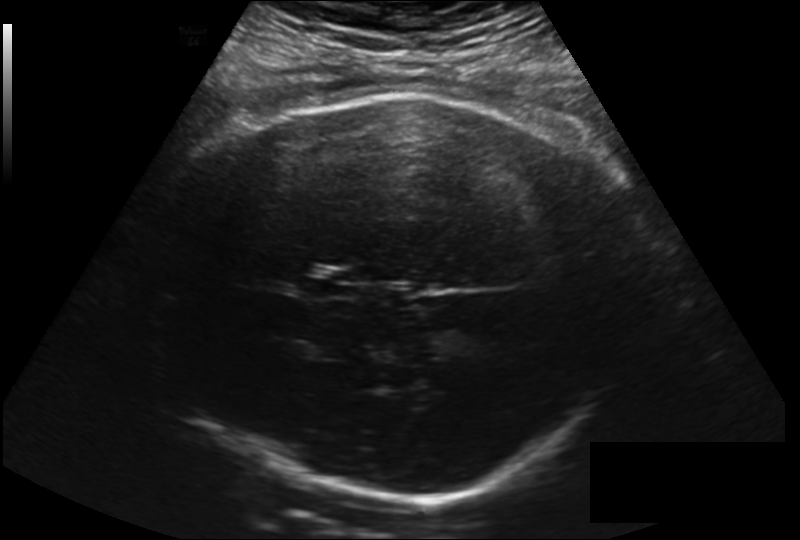
Fetal head ultrasound. Image width: 179.8 mm. Where is the fetal head?

Head bounding box: [155,91,628,504]